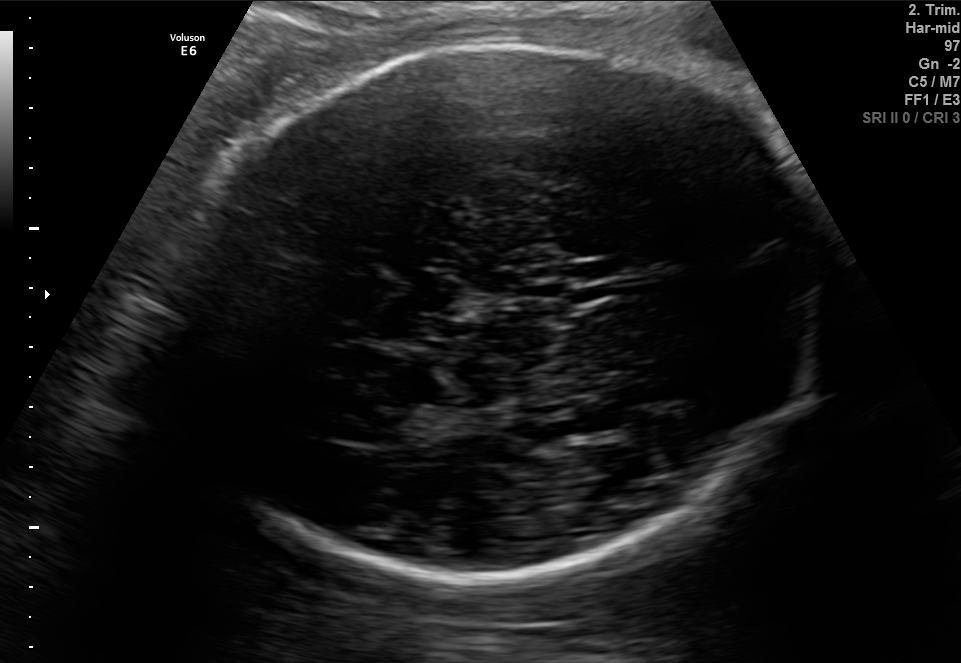
In this fetal brain, trans-thalamic plane, give bounding boxes for the head outline, cavum septum pellucidum (CSP), and lateral ventricle (LV), where visible.

Head: [179,36,832,585]